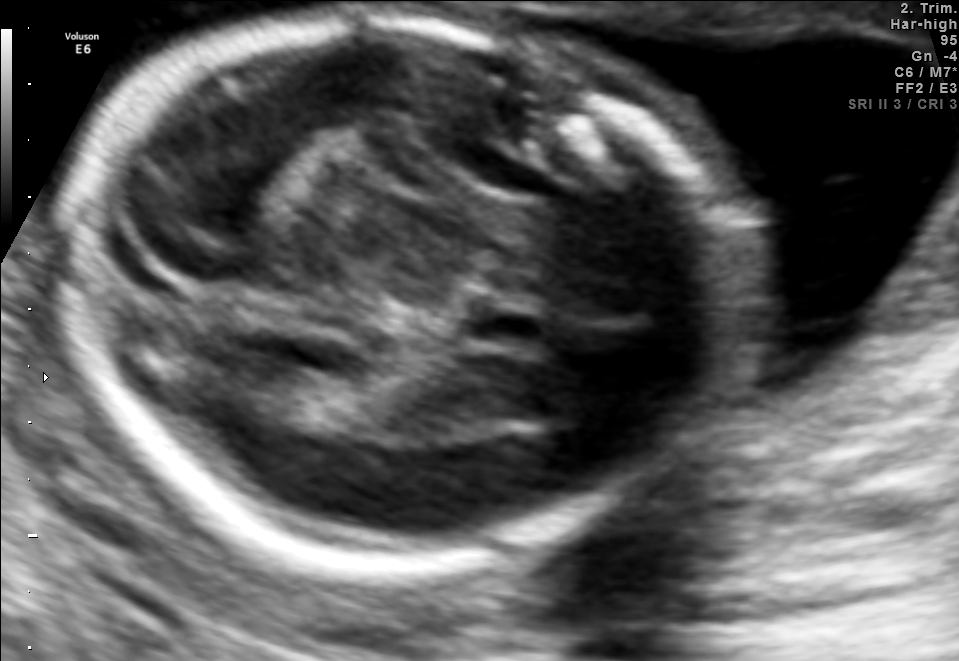
Fetal brain, trans-thalamic plane. Where is the cavum septum pellucidum?

CSP bounding box: [465,295,548,355]